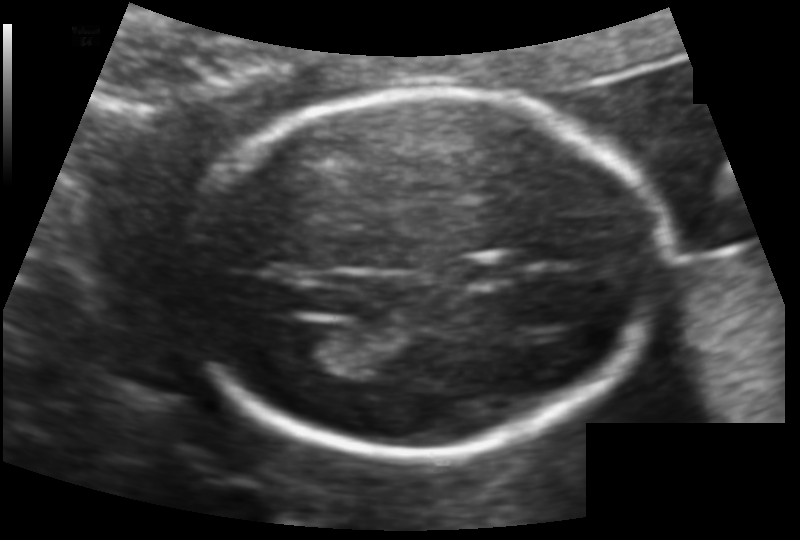
Fetal head ultrasound. Image width: 90.1 mm. Locate the fetal head.

Head: [184,92,618,457]